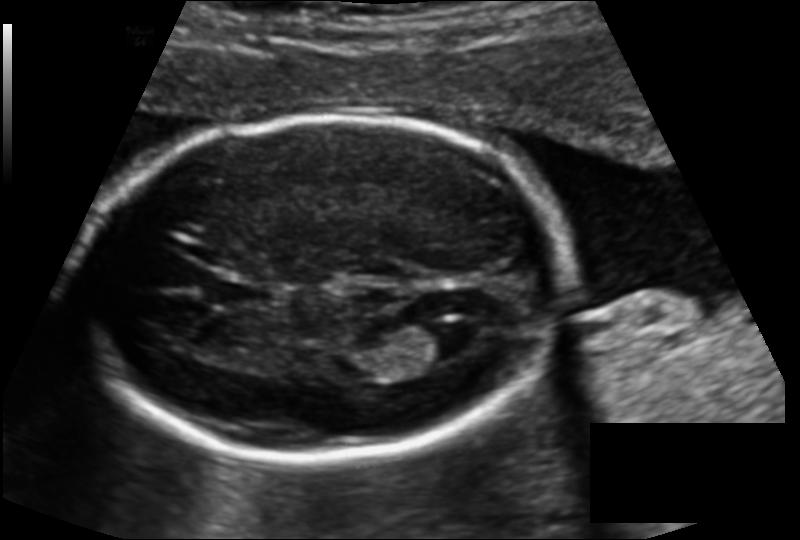
Measure the fetal head circumference shown in this ultrasound image. Image width: 109.1 mm.

Head circumference: 183.1 mm.